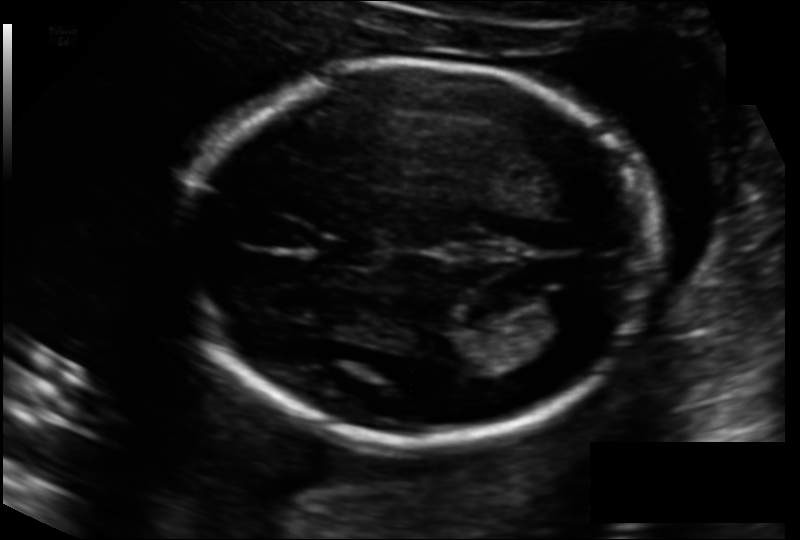
From this fetal ultrasound, estimate the head circumference (image width 106.6 mm).

Head circumference: 182.9 mm.